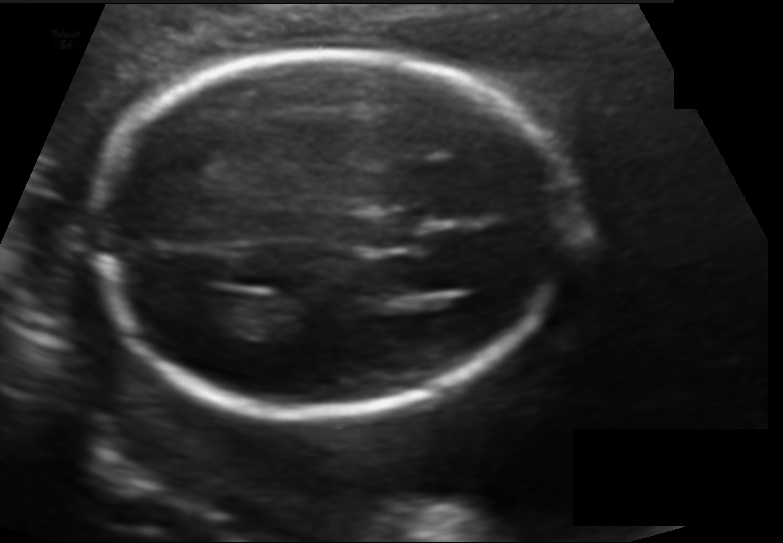
Measure the fetal head circumference shown in this ultrasound image. Image width: 100.2 mm.

Head circumference: 174.2 mm.